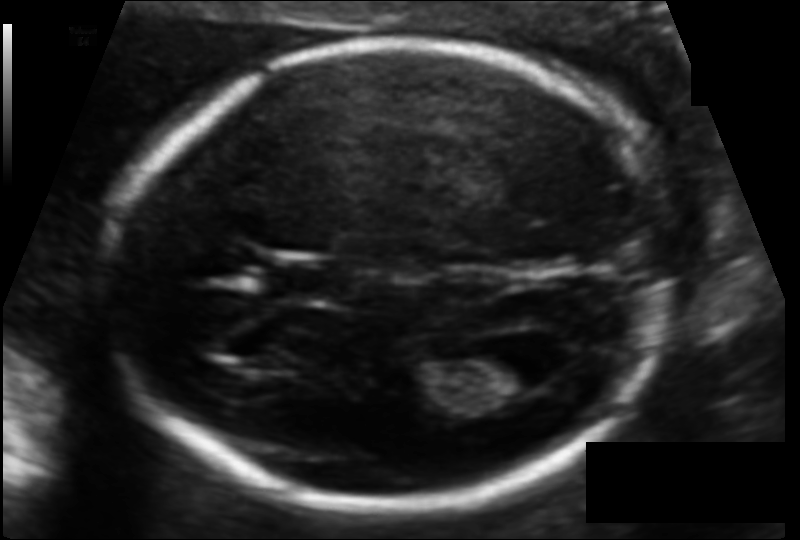
In this fetal head ultrasound, give the bounding box of the fetal head. Image width: 82.6 mm.

[101,40,667,507]